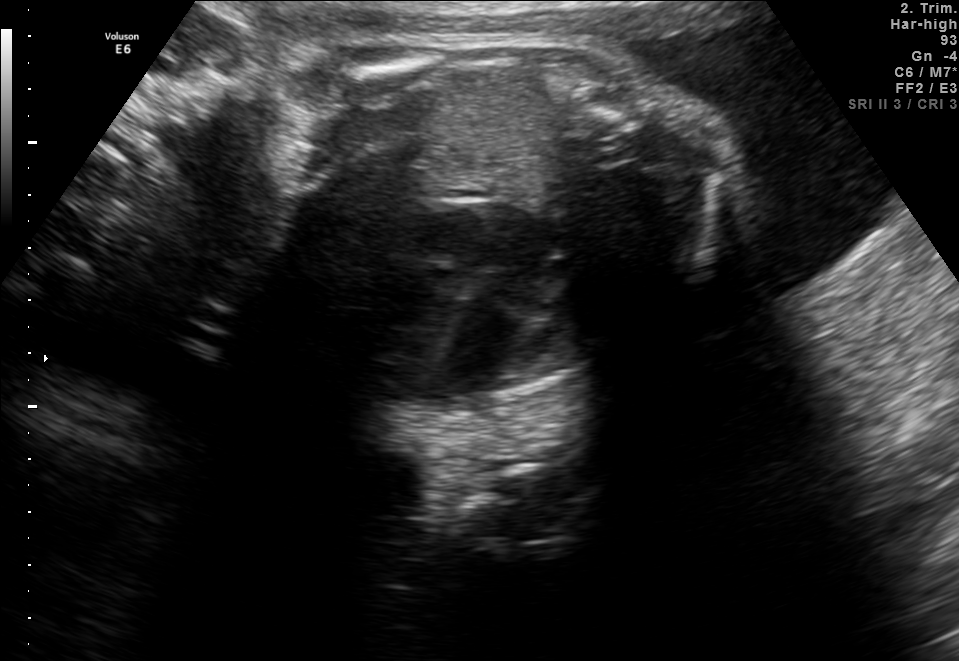
Classify this ultrasound image as one of these — fetal abdomen, fetal brain, fetal femur, fetal thorax, maternal cervix, or other. If it's fetal brain and one of the three standard brain planes (trans-thalamic, trans-cerebellum, trans-ventricular), name which.

Fetal thorax